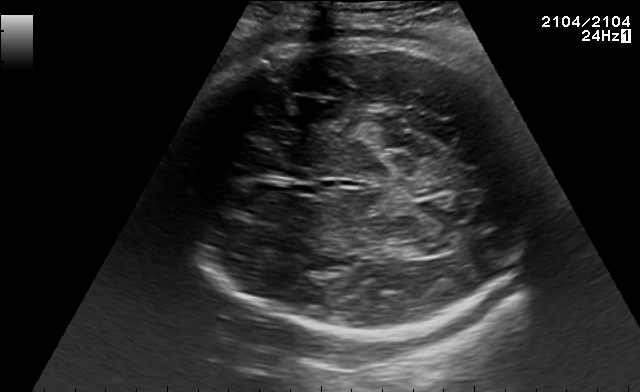
Fetal brain, trans-thalamic plane. Where is the lateral ventricle?

Lateral ventricle bounding box: [412,234,459,258]